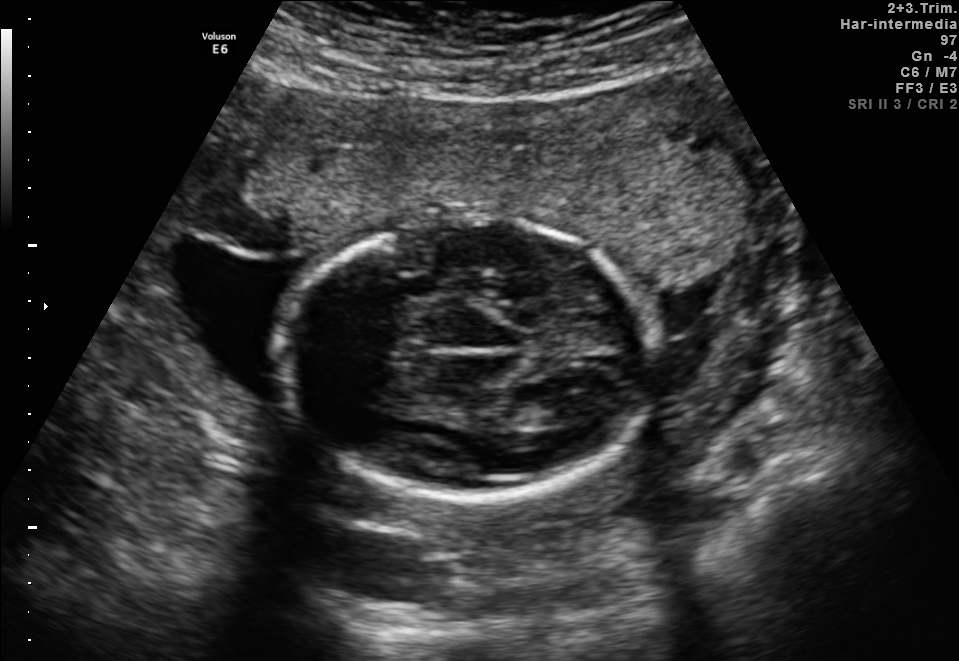
In this fetal brain, trans-thalamic plane, give the bounding box of the lateral ventricle.

[533,389,595,430]